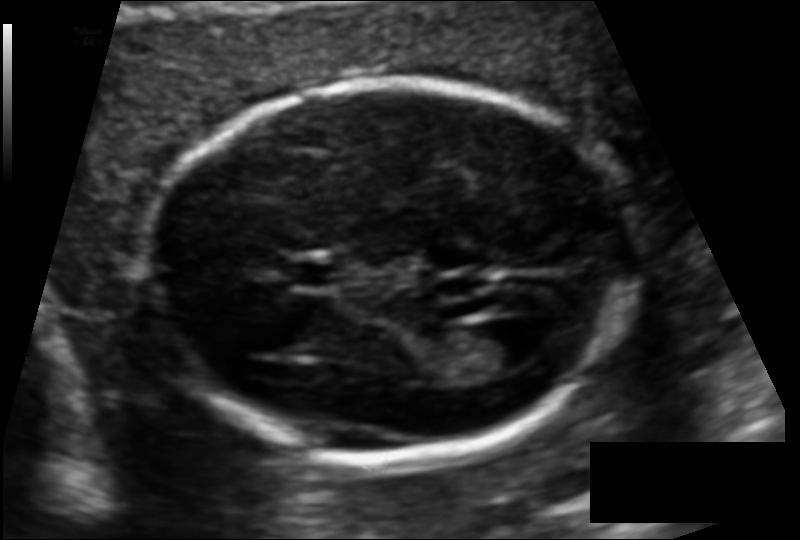
Fetal head ultrasound. Image width: 88.0 mm. Where is the cavum septum pellucidum?

CSP bounding box: [287,263,343,286]